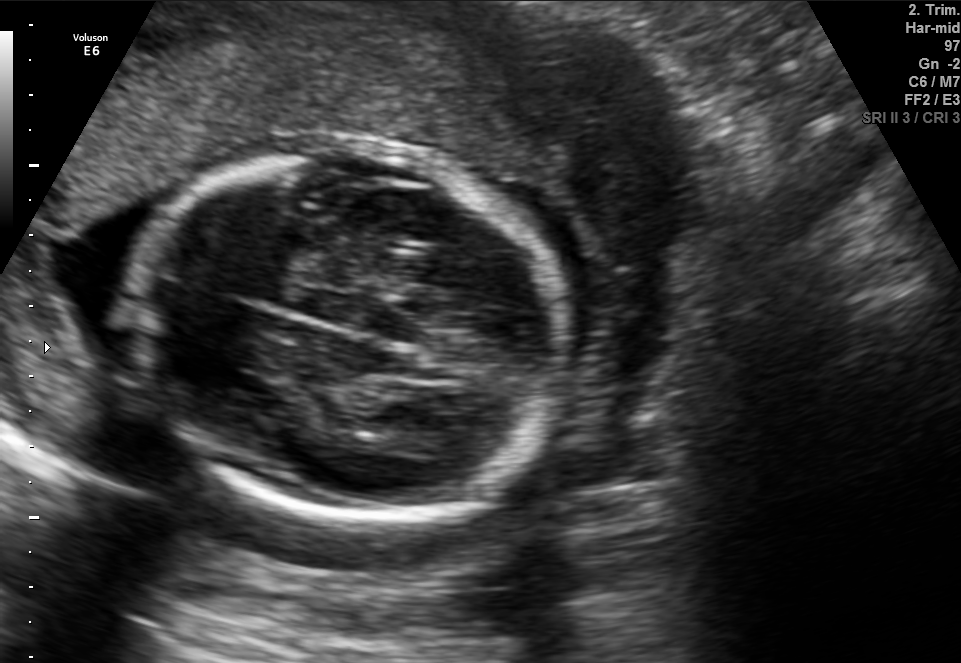
In this fetal brain, trans-thalamic plane, give bounding boxes for the head outline, cavum septum pellucidum (CSP), and lateral ventricle (LV), where visible.

Head: [122,147,572,520]